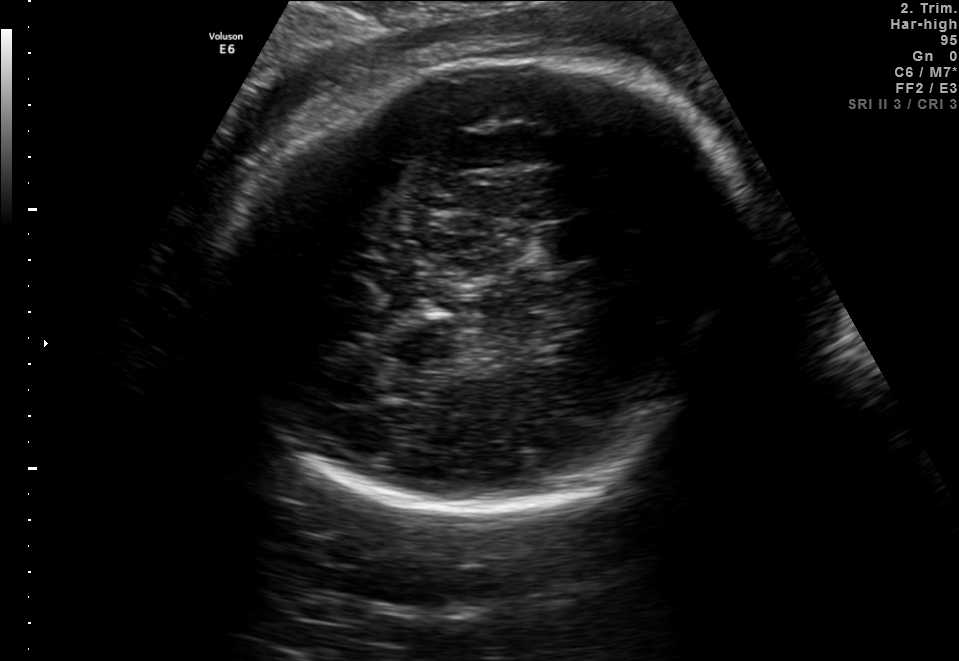
In this fetal brain, trans-thalamic plane, give the bounding box of the fetal head.

[213,62,764,511]